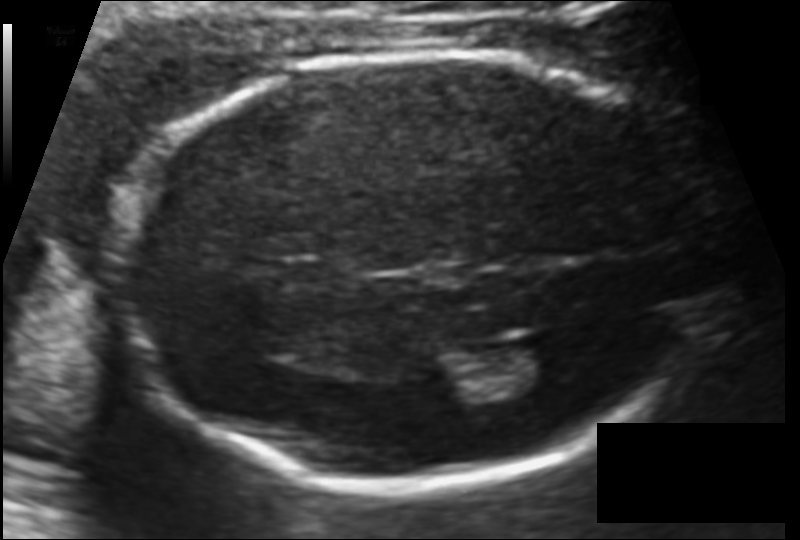
Fetal head ultrasound. Image width: 91.0 mm. Give [x1,y1,x2,y2] bounding boxes for each visible structure among: fetal head, CSP, LV.

Head: [126,51,704,489]
Lateral ventricle: [492,334,577,401]